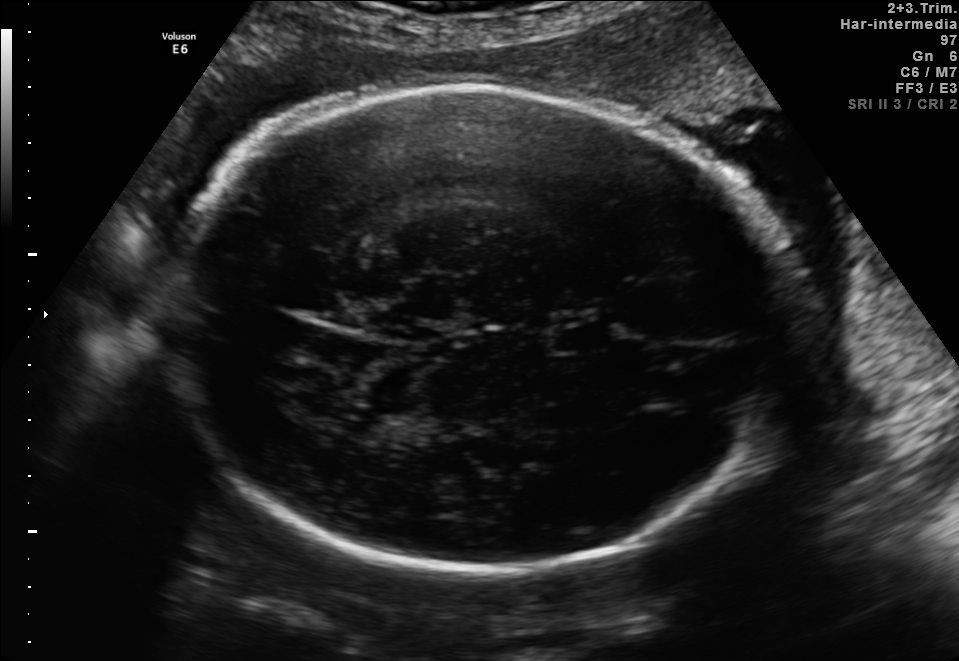
Fetal brain, trans-thalamic plane. Locate the fetal head.

Head: [174,84,801,575]